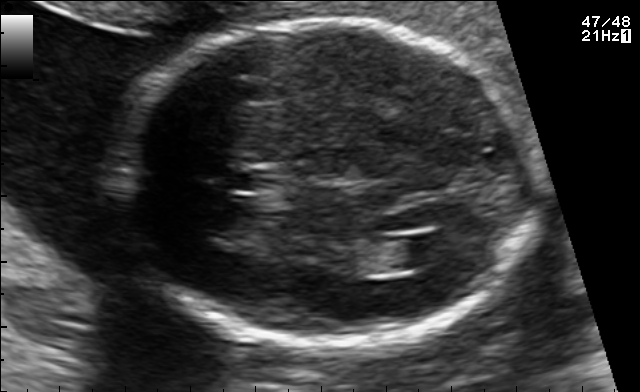
Fetal brain, trans-ventricular plane. Where is the cavum septum pellucidum?

CSP bounding box: [231,169,273,191]